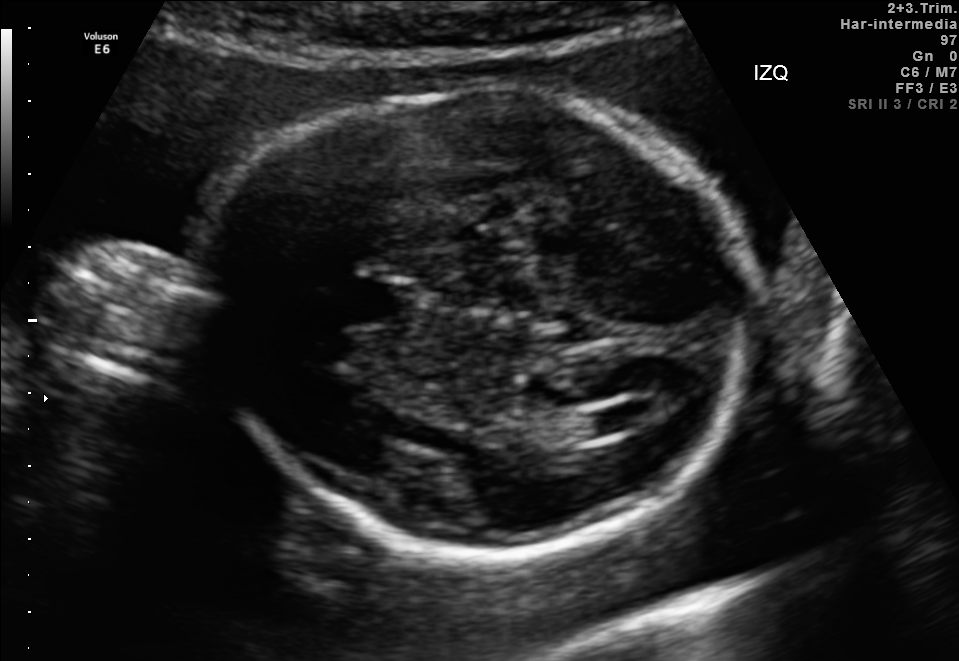
Fetal brain, trans-ventricular plane. Locate the lateral ventricle.

Lateral ventricle: [589,398,649,438]